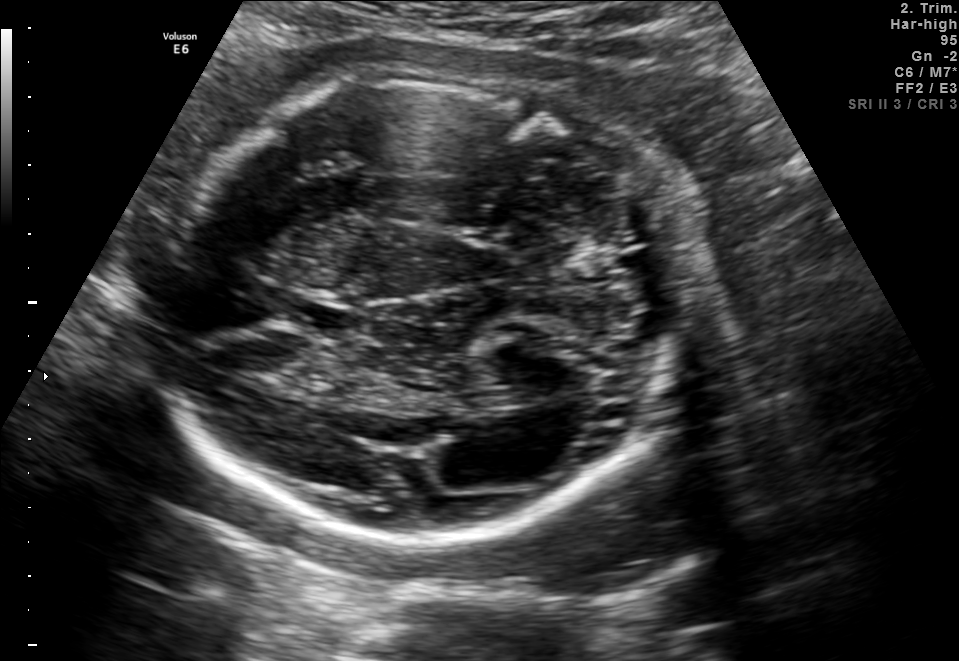
In this fetal brain, trans-thalamic plane, give the bounding box of the cavum septum pellucidum.

[290,300,359,341]